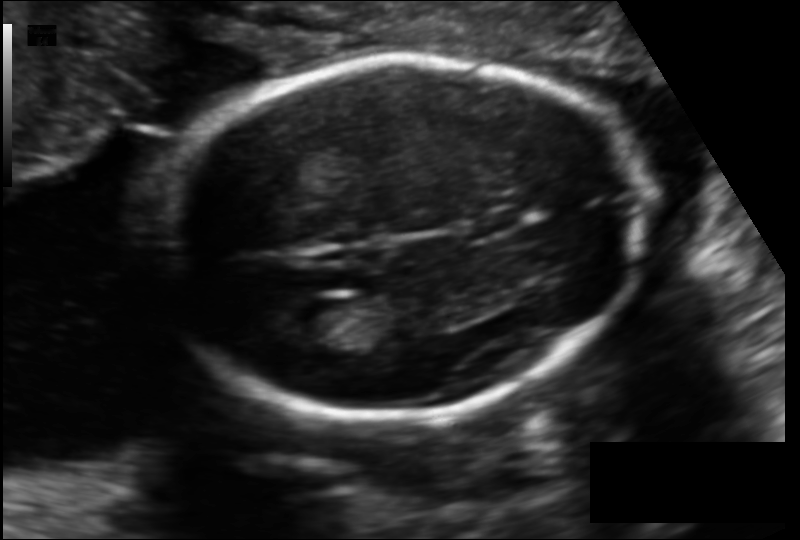
Fetal head ultrasound. Image width: 102.8 mm. Give [x1,y1,x2,y2] bounding boxes for each visible structure among: fetal head, CSP, LV.

Head: [161,56,642,417]
CSP: [460,201,527,244]
Lateral ventricle: [279,299,344,342]